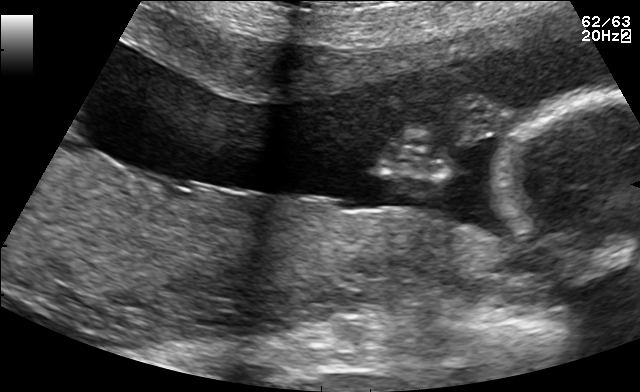
Identify the standard plane in this ultrasound image: fetal abdomen, fetal brain, fetal femur, fetal thorax, maternal cervix, or other. If it's fetal brain and one of the three standard brain planes (trans-thalamic, trans-cerebellum, trans-ventricular), name which.

Other